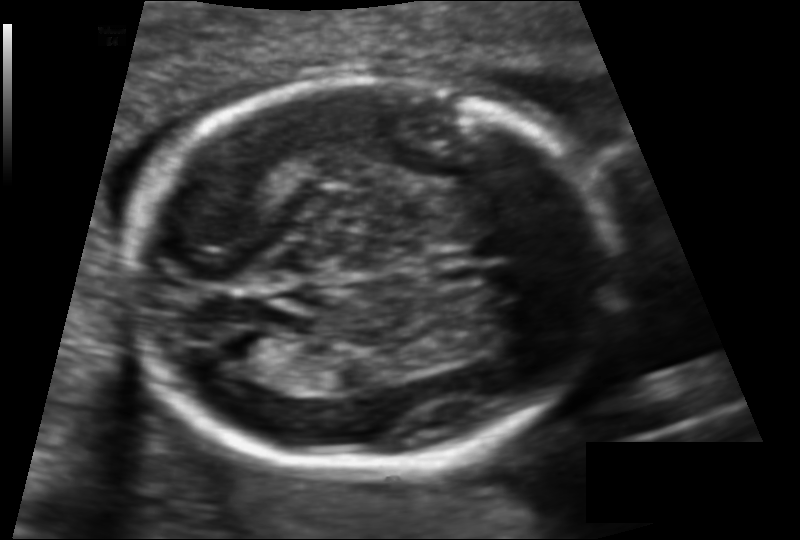
From this fetal ultrasound, estimate the head circumference (image width 94.9 mm).

Head circumference: 170.4 mm.